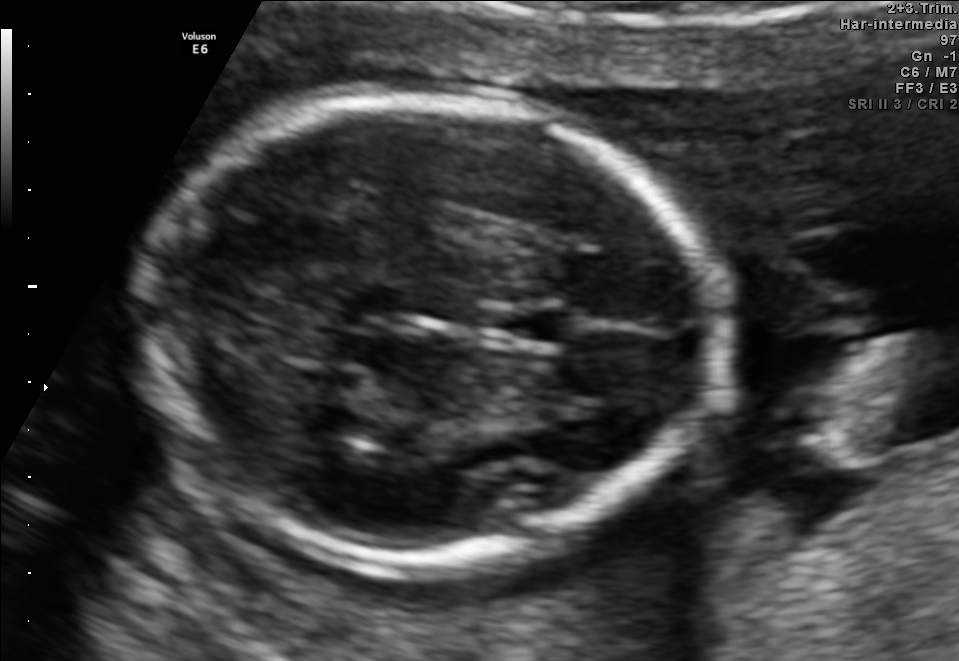
In this fetal brain, trans-thalamic plane, give bounding boxes for the head outline, cavum septum pellucidum (CSP), and lateral ventricle (LV), where visible.

Head: [139,98,724,567]
CSP: [496,308,573,344]